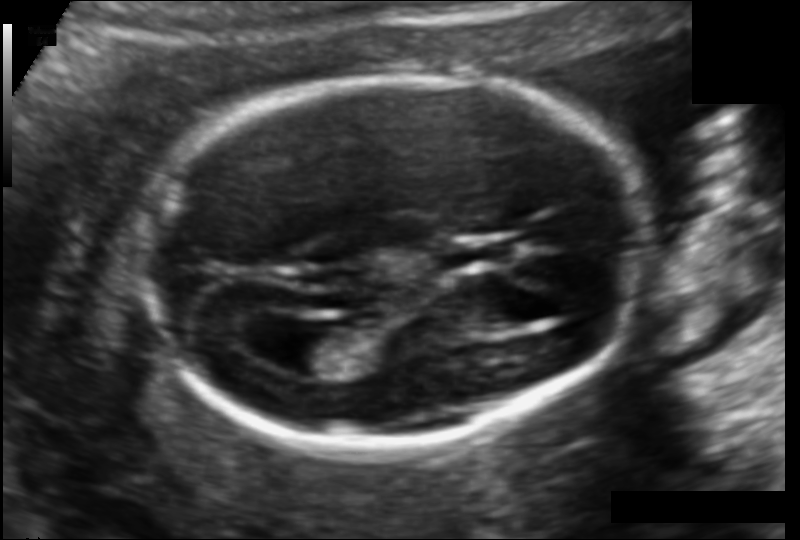
Fetal head ultrasound. Image width: 91.5 mm. Locate the lateral ventricle.

Lateral ventricle: [265,323,341,380]